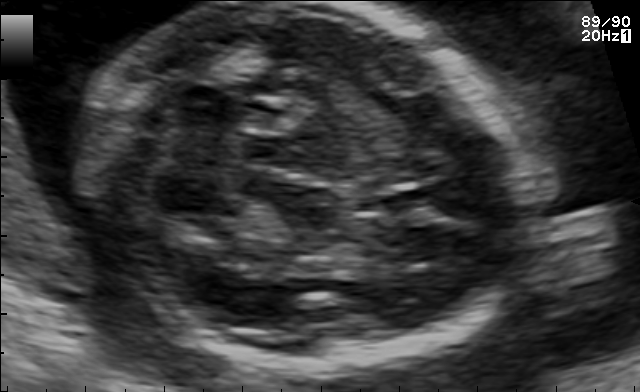
Fetal brain, trans-cerebellum plane. Give [x1,y1,x2,y2] bounding boxes for each visible structure among: fetal head, CSP, LV.

Head: [89,1,519,369]